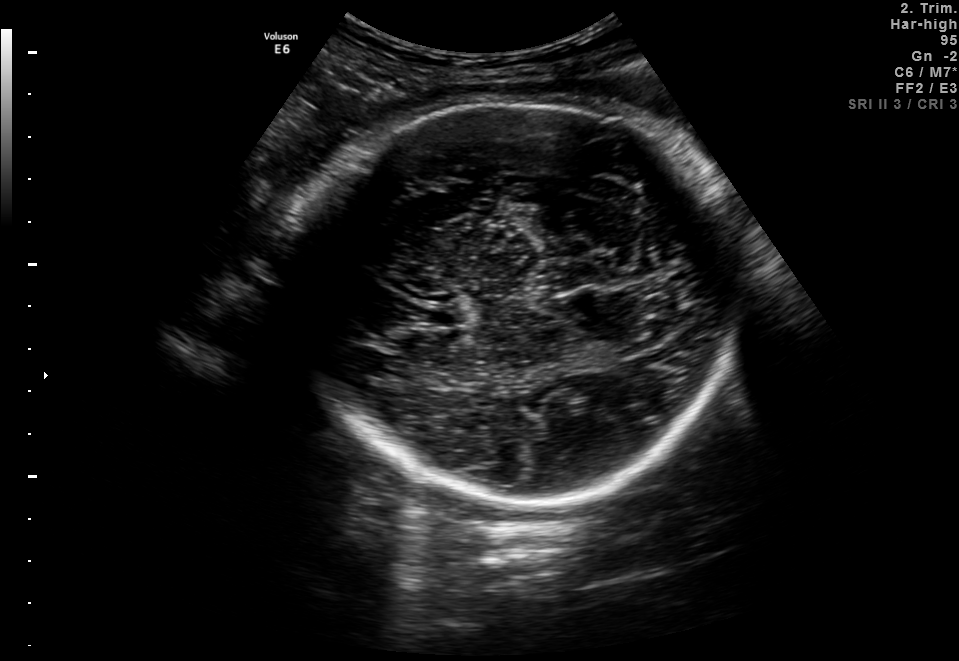
In this fetal brain, trans-thalamic plane, give bounding boxes for the head outline, cavum septum pellucidum (CSP), and lateral ventricle (LV), where visible.

Head: [286,100,735,503]
CSP: [413,301,464,331]